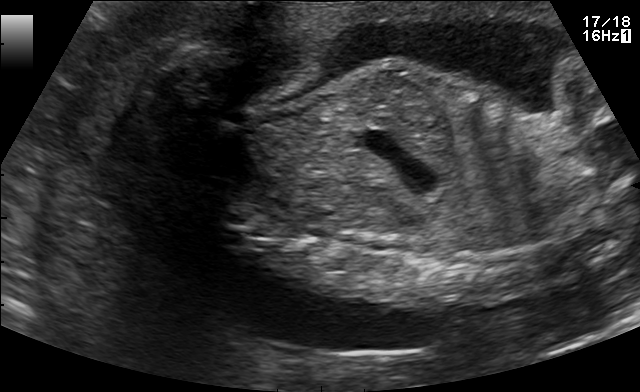
This is a 2D ultrasound frame. Does it show fetal abdomen, fetal brain, fetal femur, fetal thorax, maternal cervix, or other? If it's fetal brain and one of the three standard brain planes (trans-thalamic, trans-cerebellum, trans-ventricular), name which.

Other